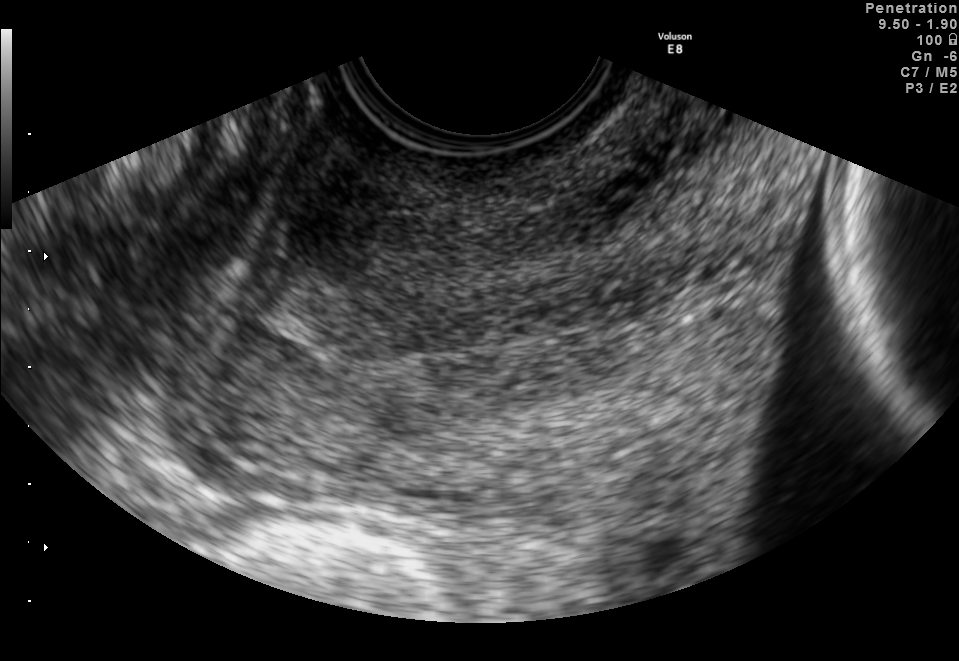
Identify the standard plane in this ultrasound image: fetal abdomen, fetal brain, fetal femur, fetal thorax, maternal cervix, or other. If it's fetal brain and one of the three standard brain planes (trans-thalamic, trans-cerebellum, trans-ventricular), name which.

Maternal cervix